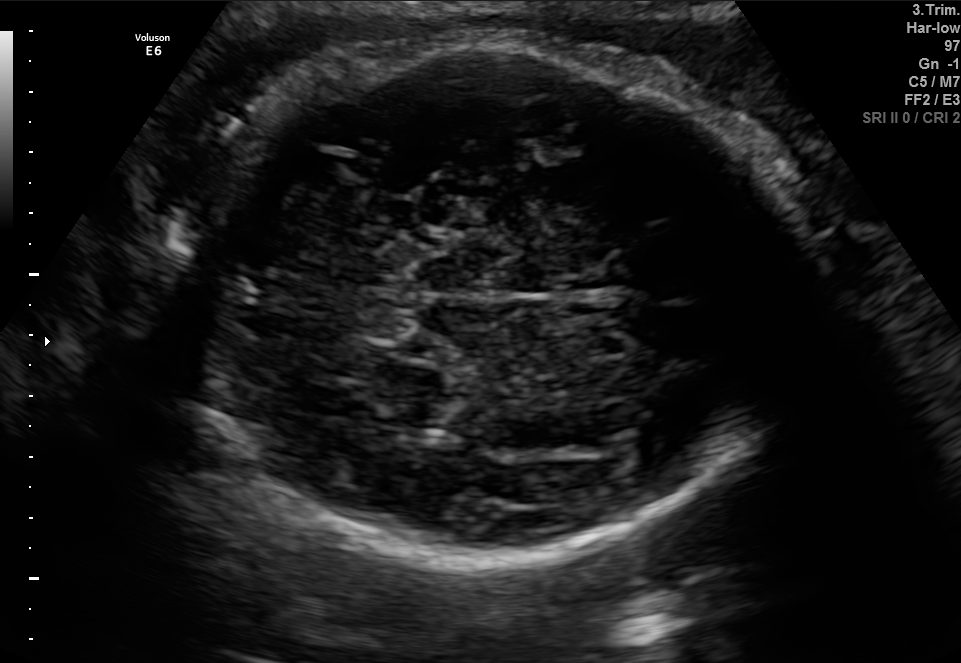
Fetal brain, trans-cerebellum plane. Where is the fetal head?

Head bounding box: [175,45,796,564]